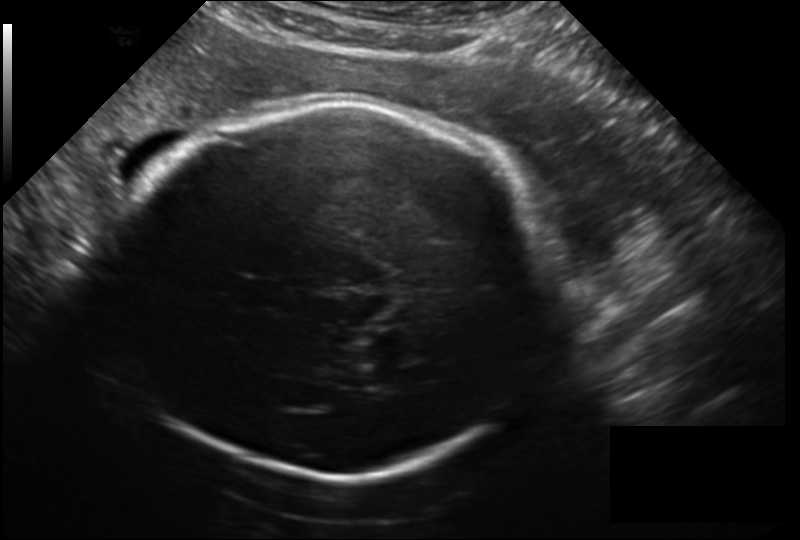
Estimate the fetal head circumference from this 2D ultrasound. Image width: 167.3 mm.

Head circumference: 279.2 mm.